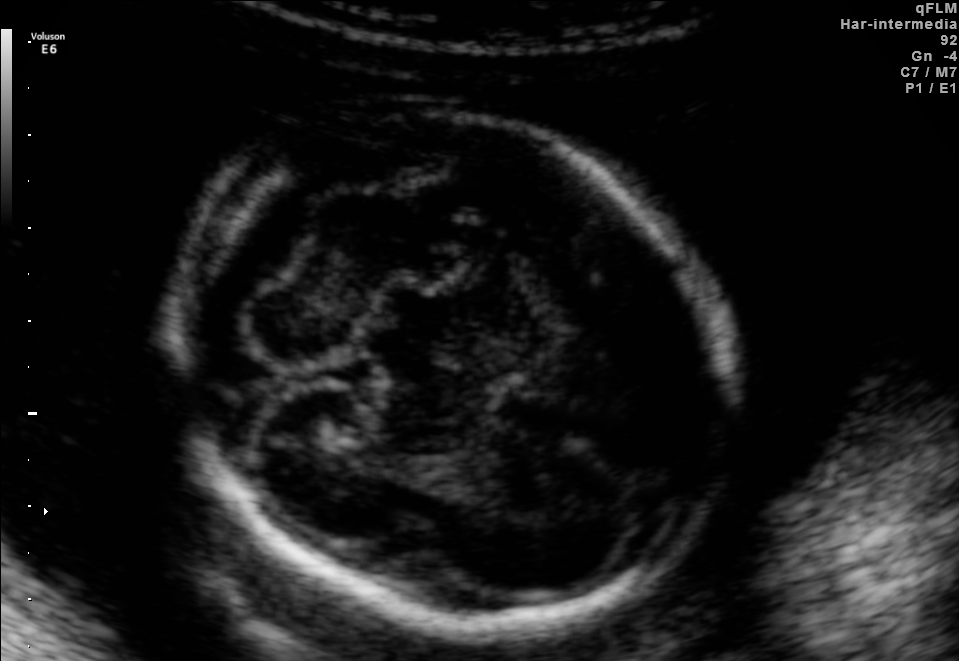
Fetal brain, trans-cerebellum plane. Where is the fetal head?

Head bounding box: [181,101,726,624]